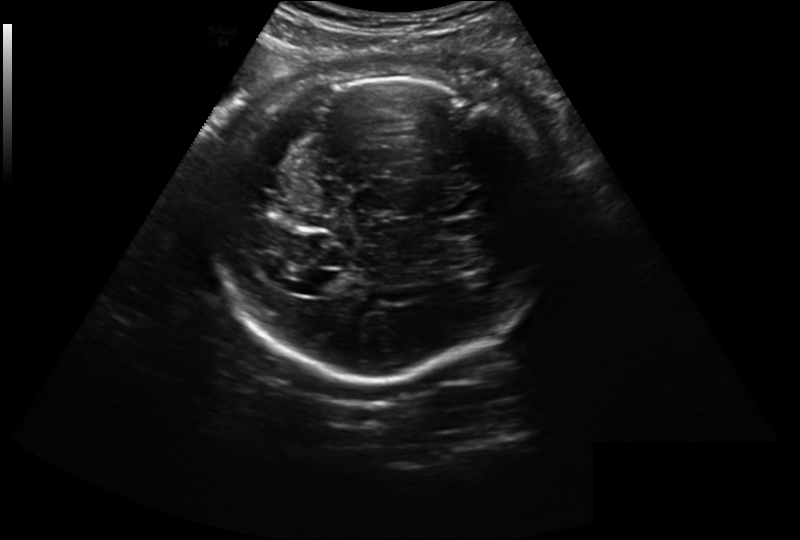
In this fetal head ultrasound, give the bounding box of the lateral ventricle. Image width: 208.4 mm.

[310,271,347,294]